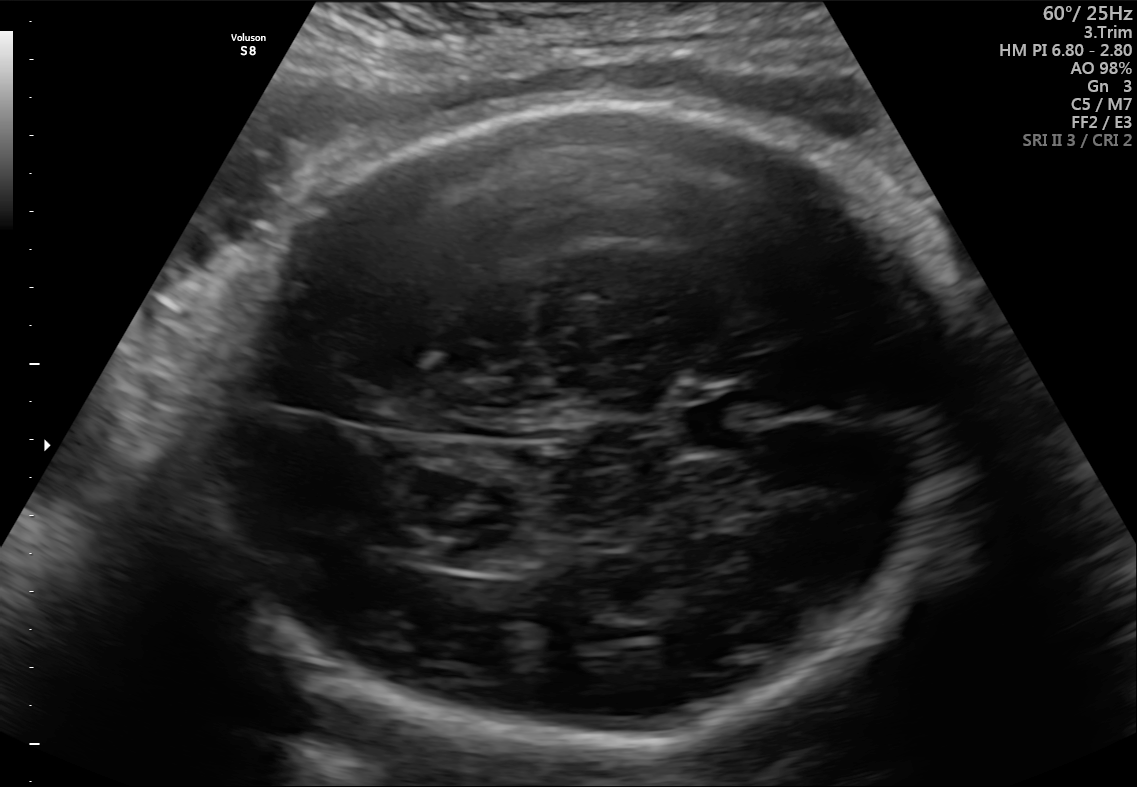
In this fetal brain, trans-thalamic plane, give the bounding box of the cavum septum pellucidum.

[678,394,761,455]